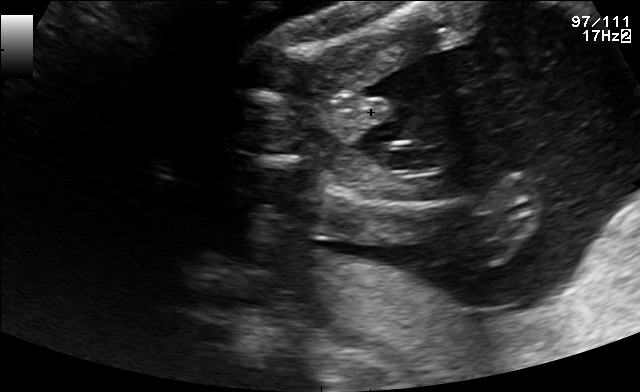
Which standard ultrasound plane is shown: fetal abdomen, fetal brain, fetal femur, fetal thorax, maternal cervix, or other? If it's fetal brain and one of the three standard brain planes (trans-thalamic, trans-cerebellum, trans-ventricular), name which.

Fetal femur